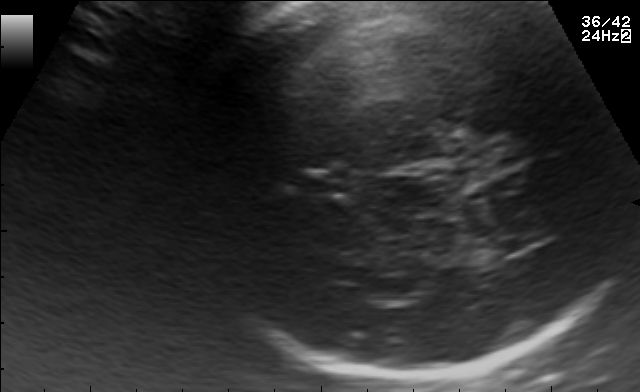
Identify the standard plane in this ultrasound image: fetal abdomen, fetal brain, fetal femur, fetal thorax, maternal cervix, or other. If it's fetal brain and one of the three standard brain planes (trans-thalamic, trans-cerebellum, trans-ventricular), name which.

Fetal brain (trans-thalamic plane)